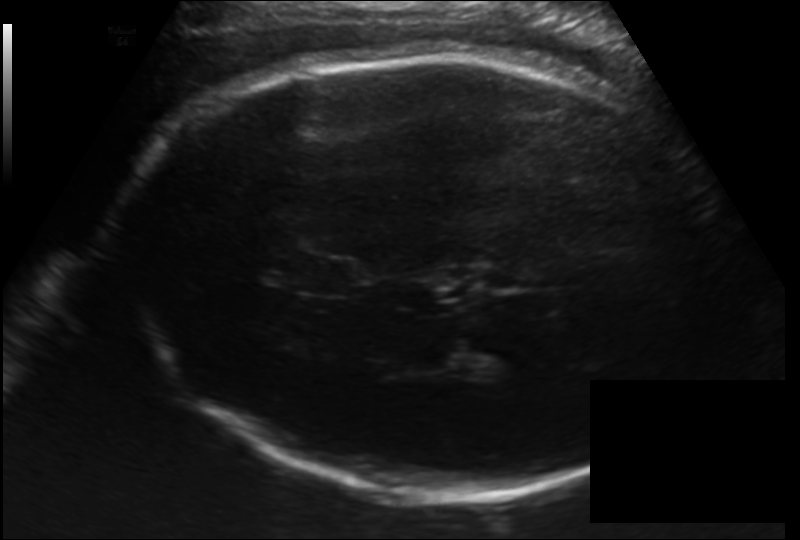
Fetal head ultrasound. Image width: 153.4 mm. Give [x1,y1,x2,y2] bounding boxes for each visible structure among: fetal head, CSP, LV.

Head: [118,51,727,497]
CSP: [286,251,362,299]